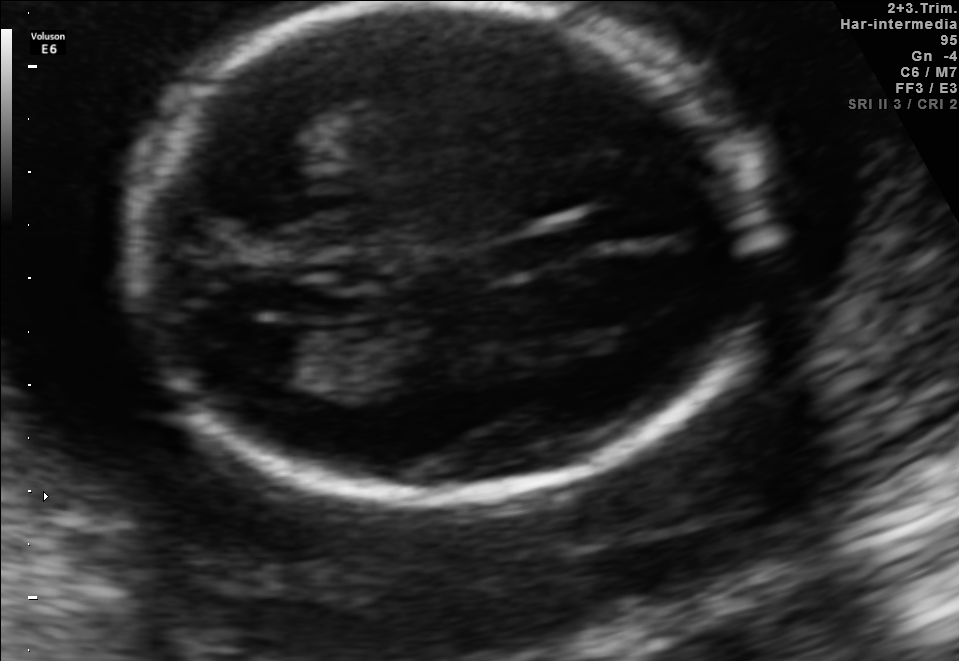
In this fetal brain, trans-ventricular plane, give the bounding box of the lateral ventricle.

[222,319,311,380]